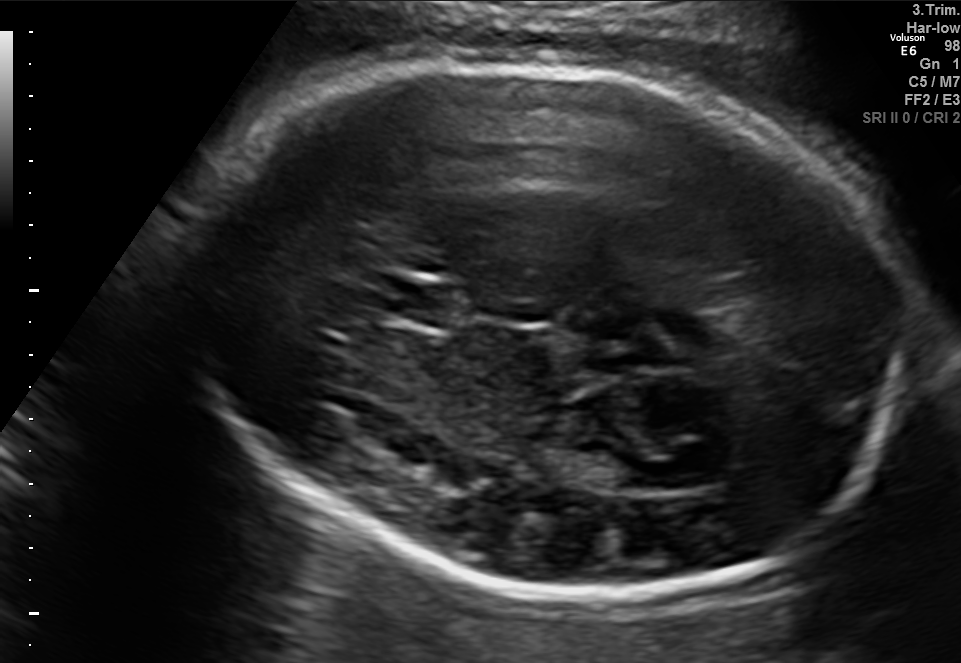
Fetal brain, trans-thalamic plane. Locate the lateral ventricle.

Lateral ventricle: [562,449,652,491]